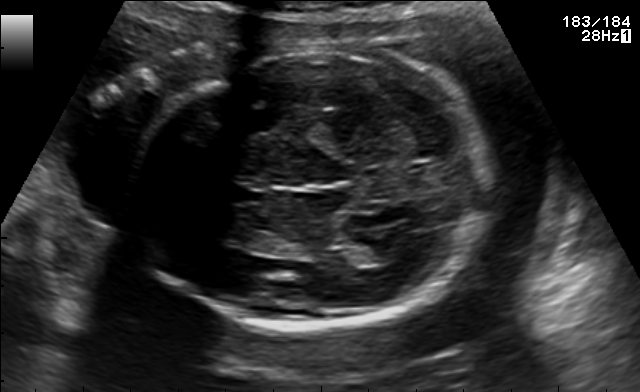
Fetal brain, trans-thalamic plane. Where is the fetal head?

Head bounding box: [131,49,495,329]